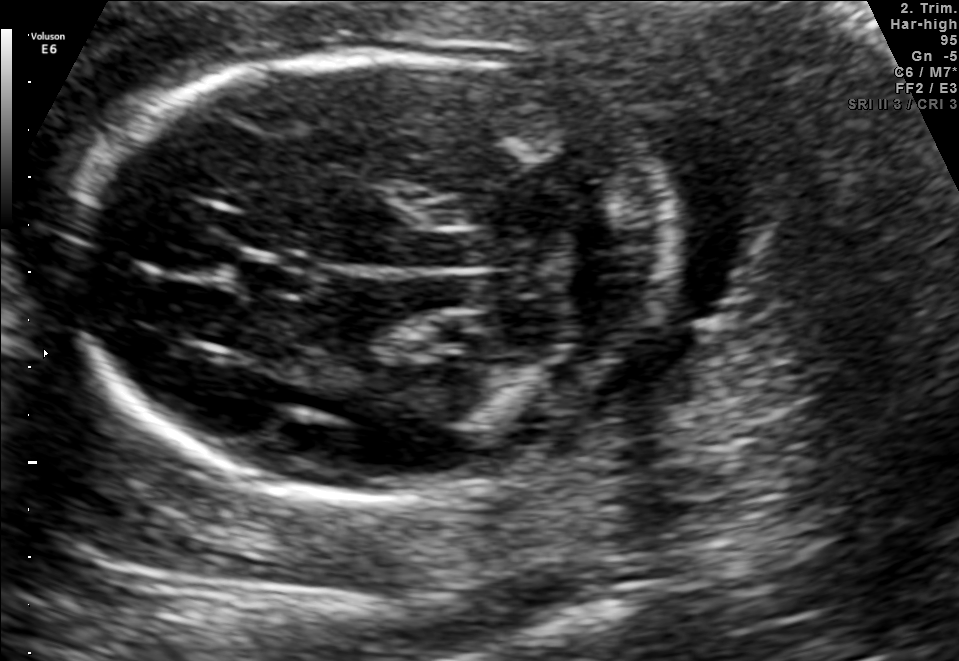
In this fetal brain, trans-cerebellum plane, give bounding boxes for the head outline, cavum septum pellucidum (CSP), and lateral ventricle (LV), where visible.

Head: [68,55,673,496]
CSP: [236,253,312,300]